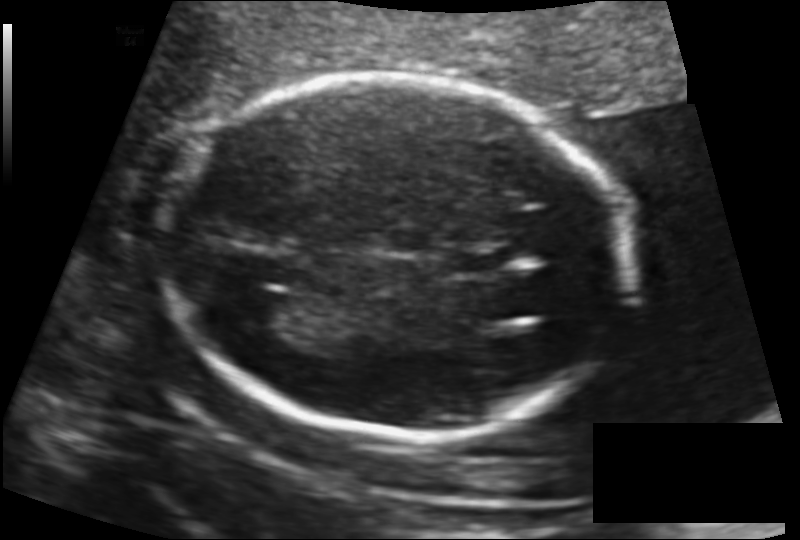
Fetal head ultrasound. Image width: 104.1 mm. Where is the cavum septum pellucidum?

CSP bounding box: [439,247,515,276]